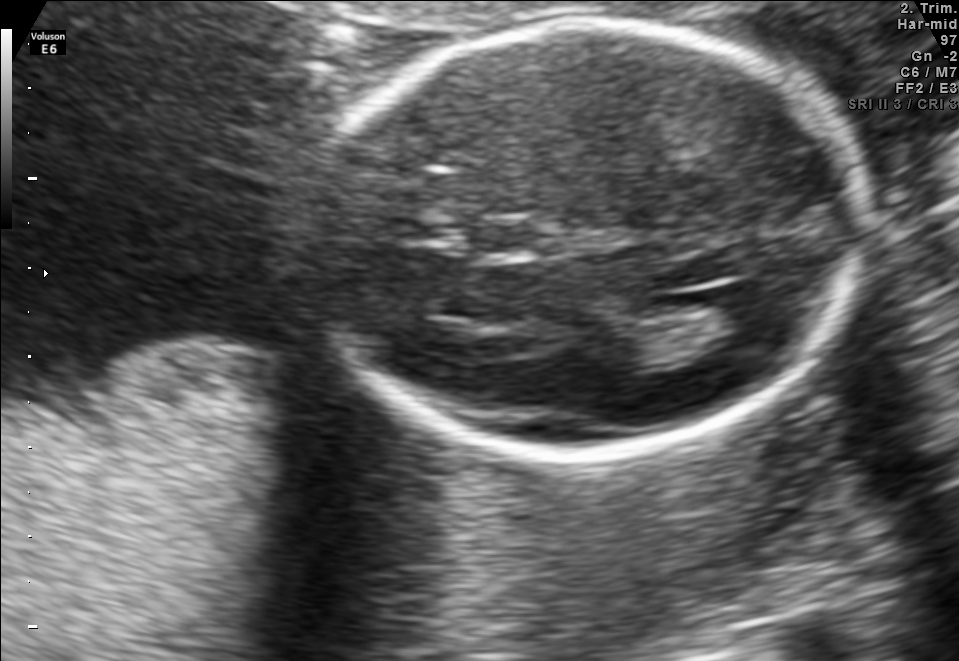
Classify this ultrasound image as one of these — fetal abdomen, fetal brain, fetal femur, fetal thorax, maternal cervix, or other. If it's fetal brain and one of the three standard brain planes (trans-thalamic, trans-cerebellum, trans-ventricular), name which.

Fetal brain (trans-ventricular plane)